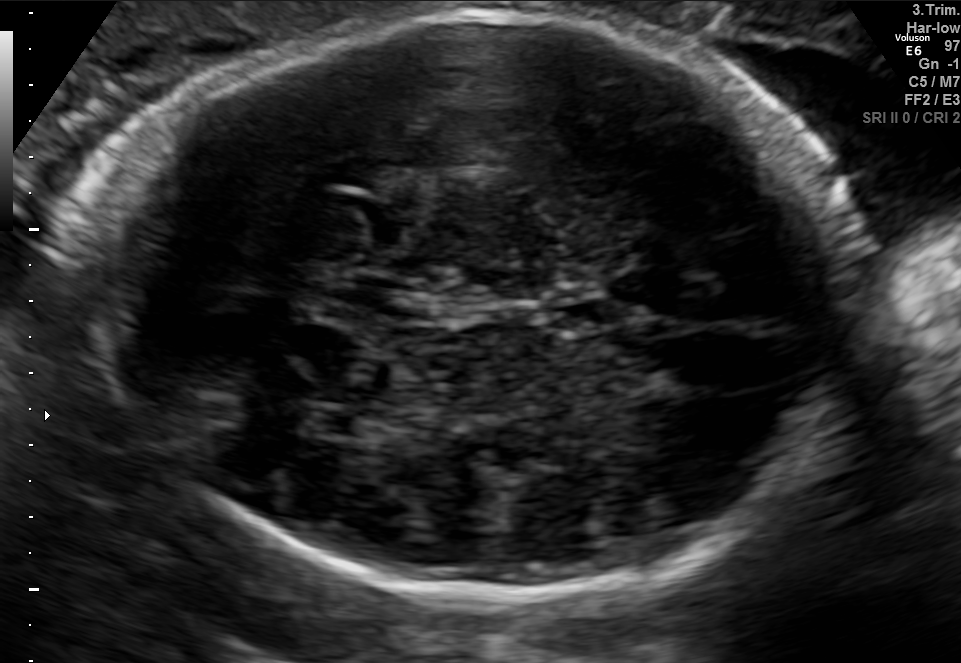
Fetal brain, trans-thalamic plane. Locate the cavum septum pellucidum.

CSP: [546,291,633,336]